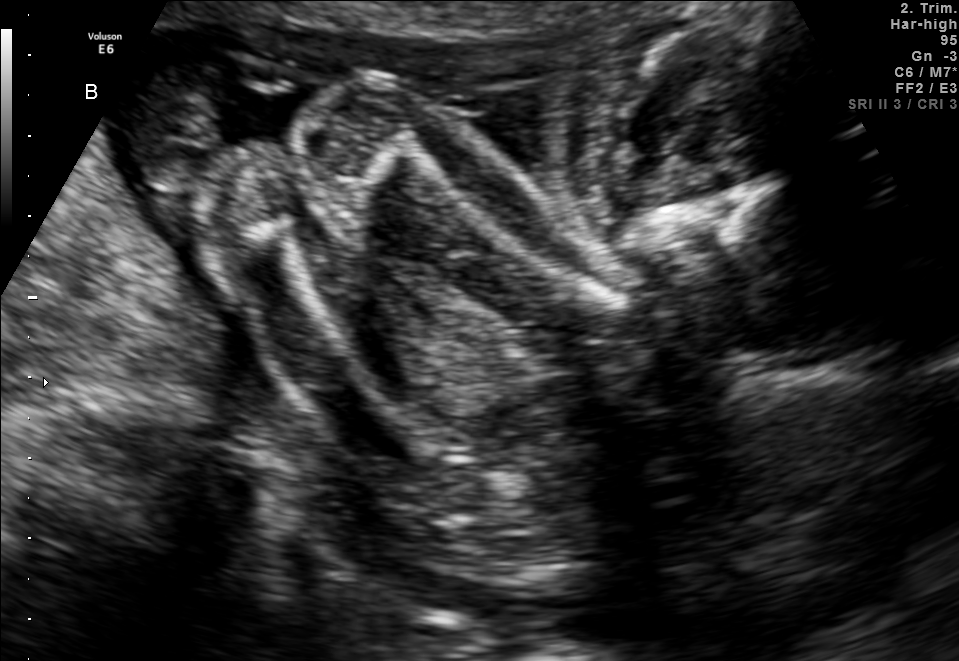
This is a 2D ultrasound frame. Does it show fetal abdomen, fetal brain, fetal femur, fetal thorax, maternal cervix, or other? If it's fetal brain and one of the three standard brain planes (trans-thalamic, trans-cerebellum, trans-ventricular), name which.

Fetal femur